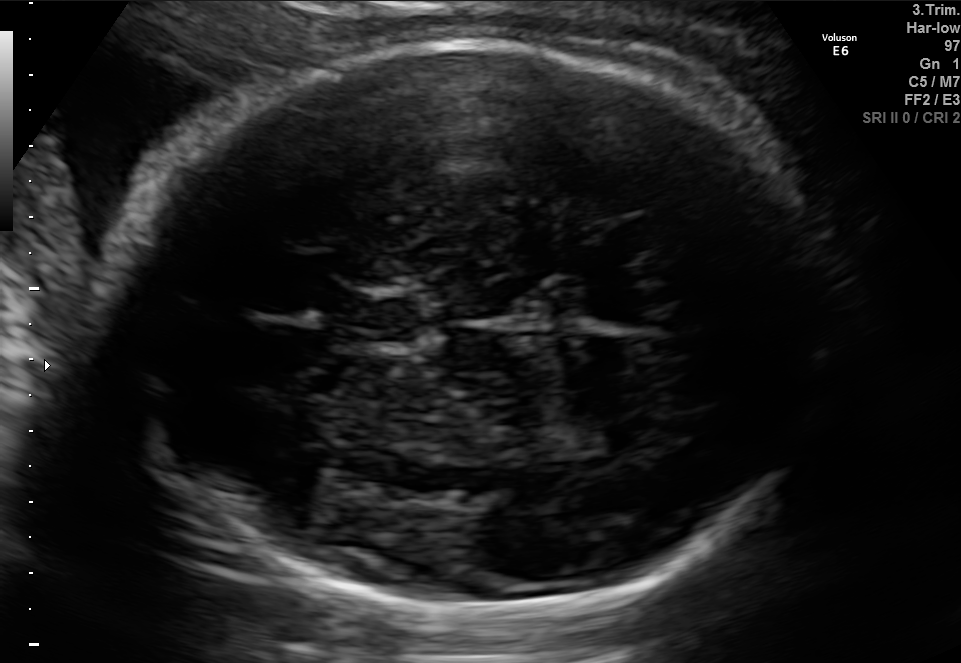
Fetal brain, trans-thalamic plane. Locate the fetal head and, if visible, the cavum septum pellucidum (CSP) and lateral ventricle (LV). Give bounding boxes as [x1,y1,x2,y2].

Head: [106,45,821,614]
CSP: [343,297,419,343]